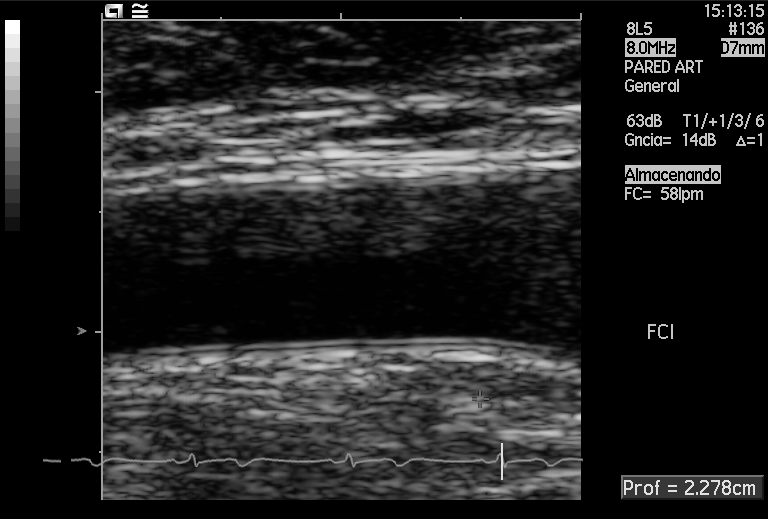
Identify the standard plane in this ultrasound image: fetal abdomen, fetal brain, fetal femur, fetal thorax, maternal cervix, or other. If it's fetal brain and one of the three standard brain planes (trans-thalamic, trans-cerebellum, trans-ventricular), name which.

Other